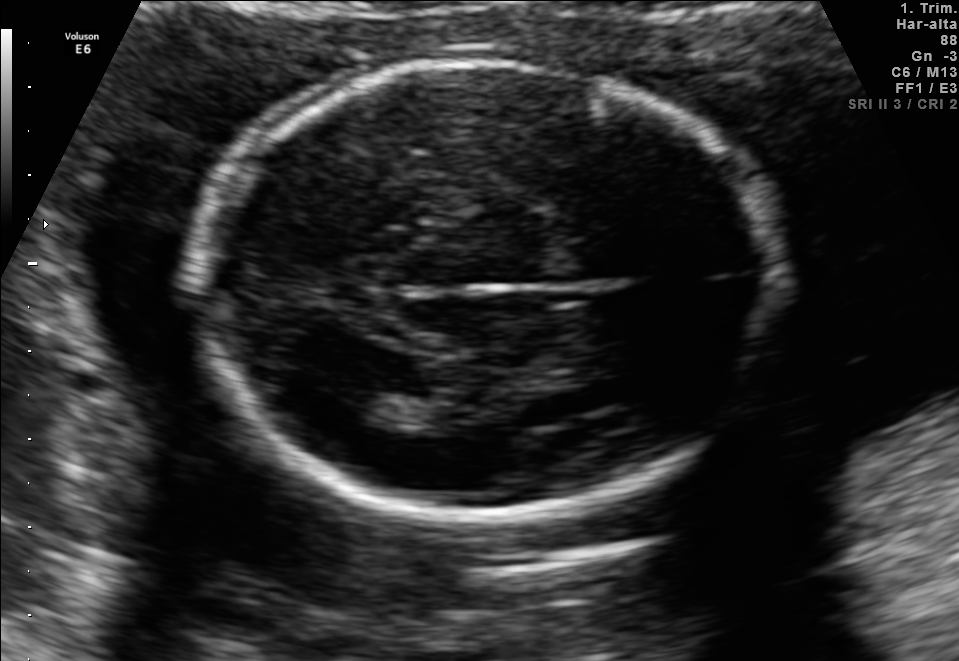
This is a 2D ultrasound frame. Does it show fetal abdomen, fetal brain, fetal femur, fetal thorax, maternal cervix, or other? If it's fetal brain and one of the three standard brain planes (trans-thalamic, trans-cerebellum, trans-ventricular), name which.

Fetal brain (trans-thalamic plane)